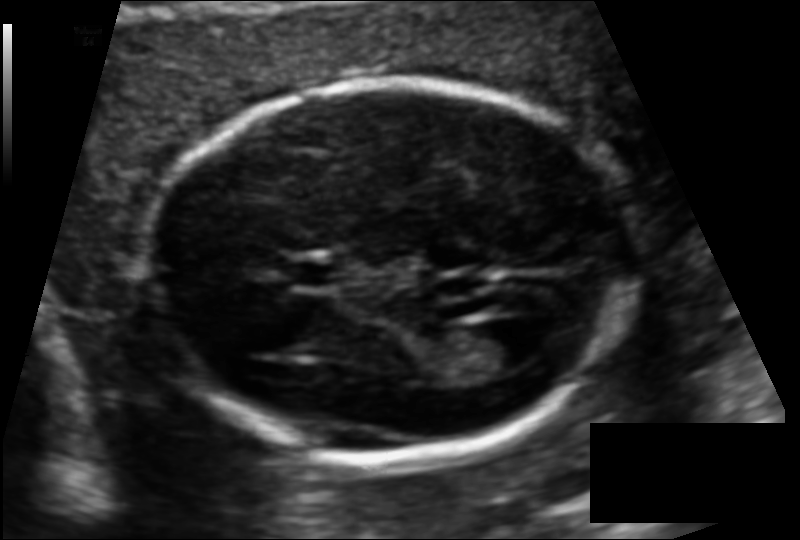
Fetal head ultrasound. Image width: 88.0 mm. Where is the lateral ventricle?

Lateral ventricle bounding box: [462,311,551,378]